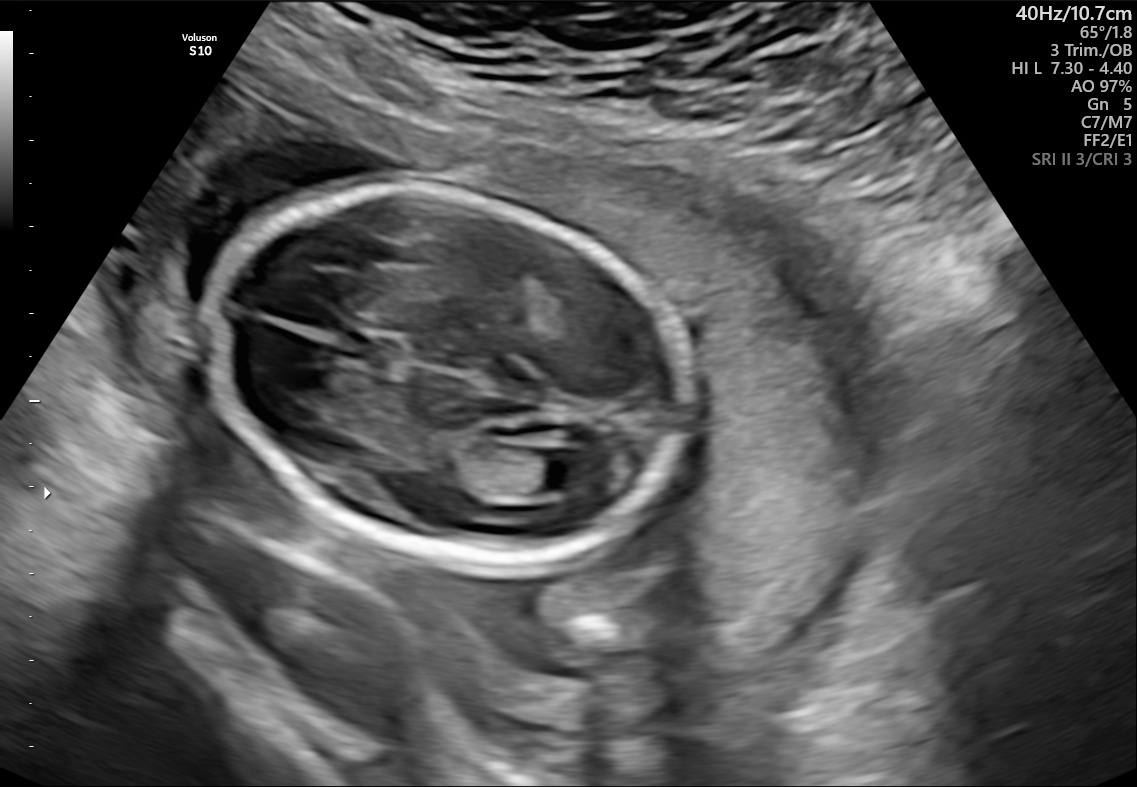
Fetal brain, trans-ventricular plane. Locate the lateral ventricle.

Lateral ventricle: [519,448,592,492]